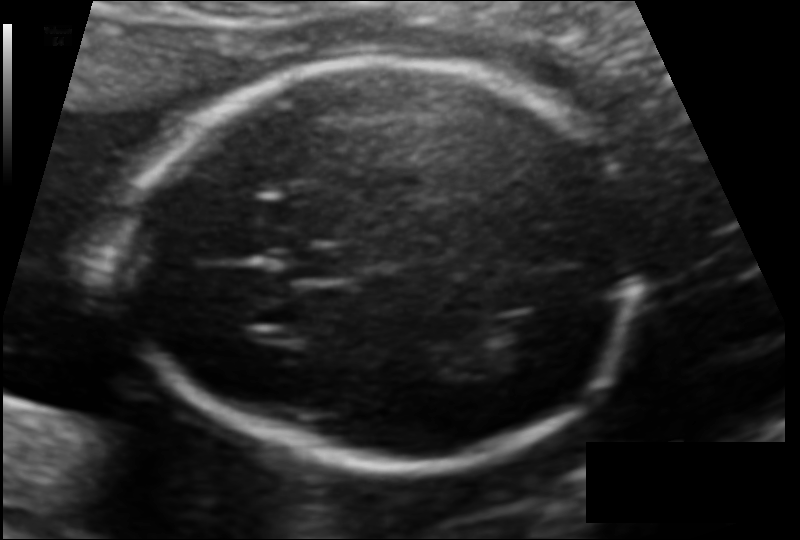
In this fetal head ultrasound, give the bounding box of the cavum septum pellucidum. Image width: 92.5 mm.

[279,247,351,282]